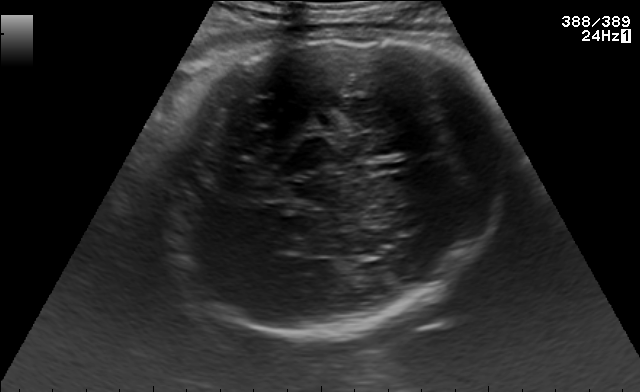
Fetal brain, trans-thalamic plane. Locate the fetal head.

Head: [152,28,508,336]